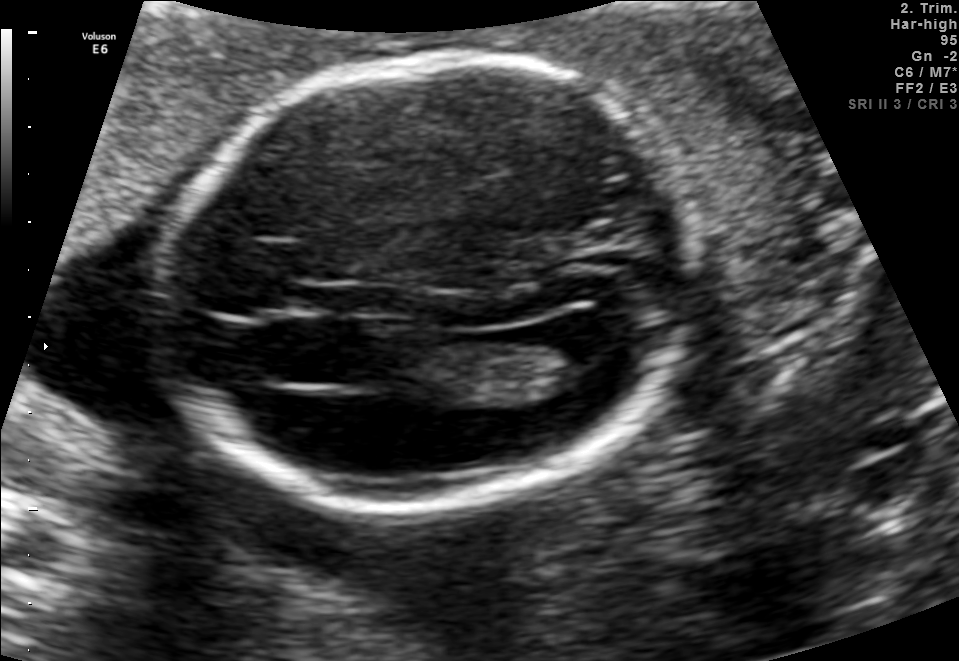
Identify the standard plane in this ultrasound image: fetal abdomen, fetal brain, fetal femur, fetal thorax, maternal cervix, or other. If it's fetal brain and one of the three standard brain planes (trans-thalamic, trans-cerebellum, trans-ventricular), name which.

Fetal brain (trans-ventricular plane)